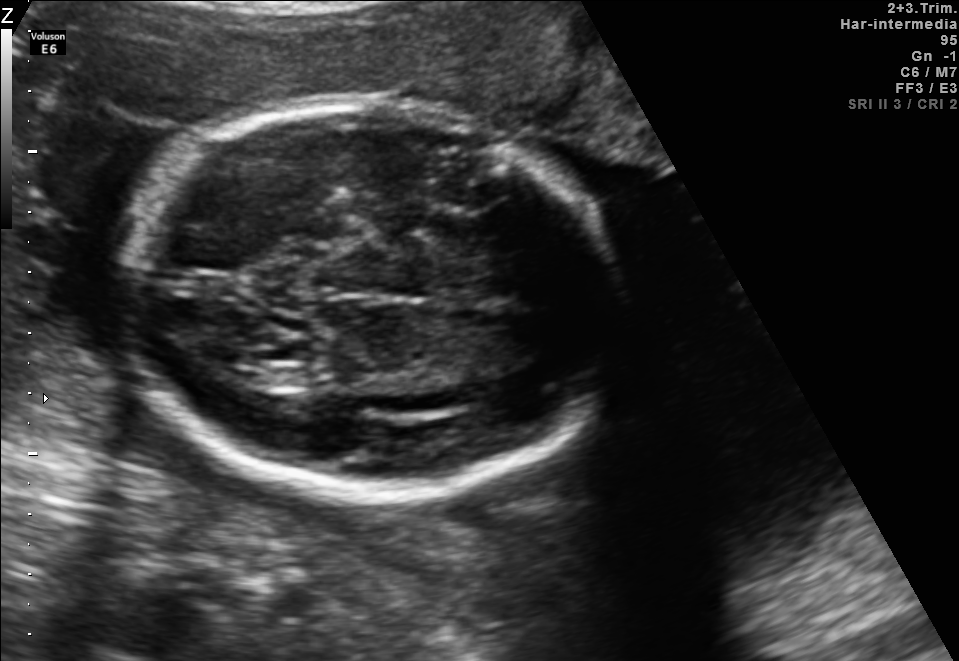
Which standard ultrasound plane is shown: fetal abdomen, fetal brain, fetal femur, fetal thorax, maternal cervix, or other? If it's fetal brain and one of the three standard brain planes (trans-thalamic, trans-cerebellum, trans-ventricular), name which.

Fetal brain (trans-thalamic plane)